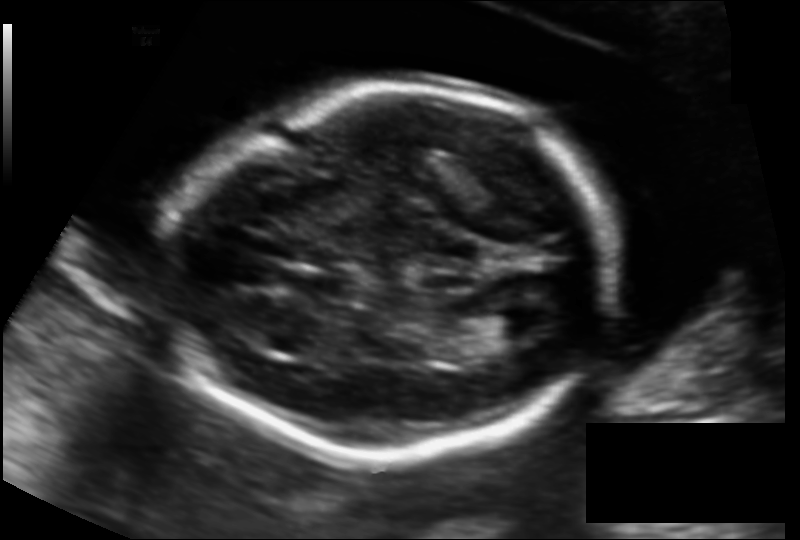
Fetal head ultrasound. Image width: 105.0 mm. Where is the cavum septum pellucidum?

CSP bounding box: [290,267,352,302]